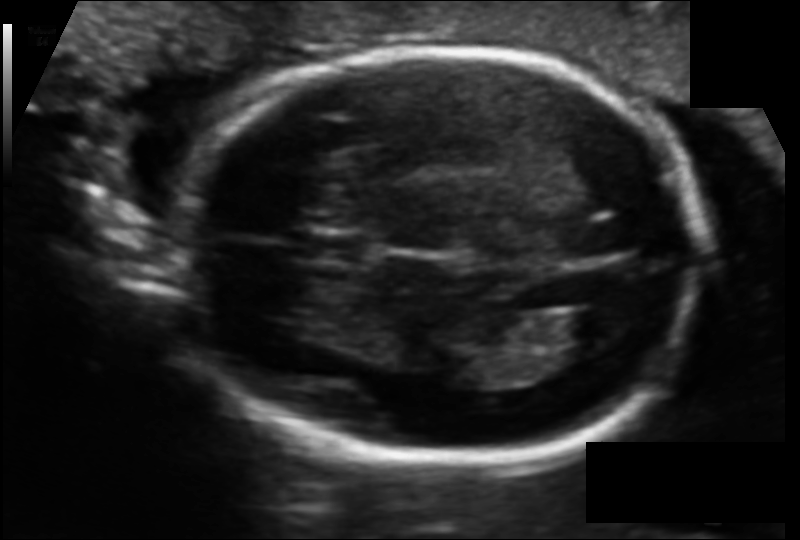
Fetal head ultrasound. Image width: 86.3 mm. Where is the fetal head?

Head bounding box: [173,50,709,467]